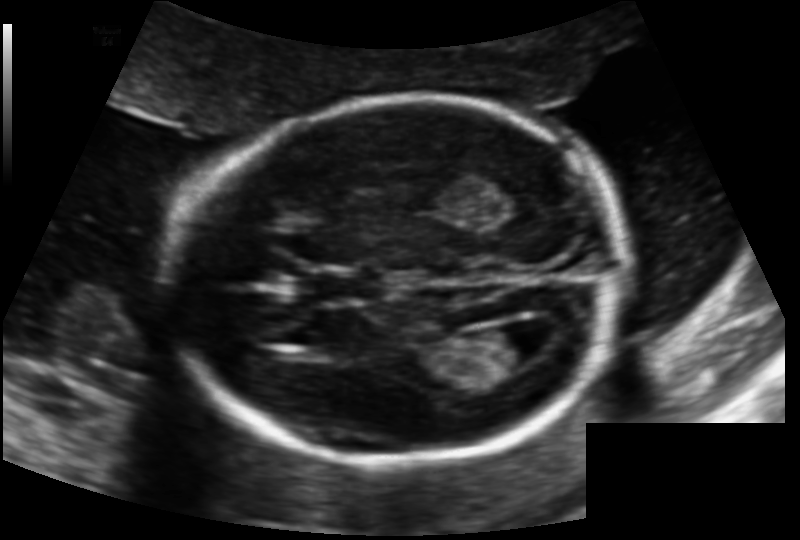
What is the fetal head circumference? Image width is 104.9 mm.

174.9 mm